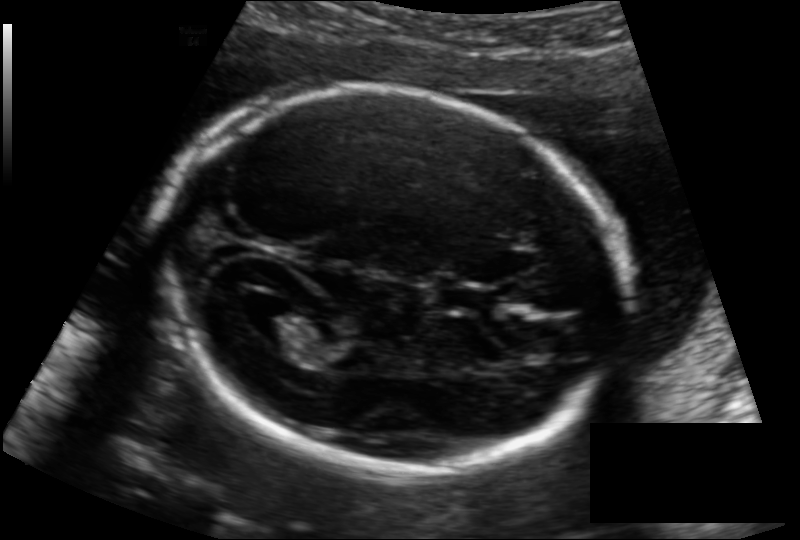
Measure the fetal head circumference shown in this ultrasound image. Image width: 106.5 mm.

Head circumference: 180.8 mm.